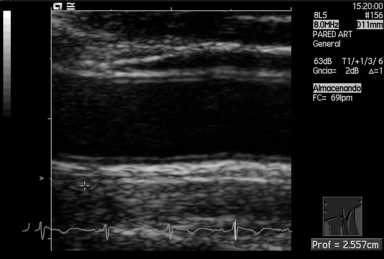
Classify this ultrasound image as one of these — fetal abdomen, fetal brain, fetal femur, fetal thorax, maternal cervix, or other. If it's fetal brain and one of the three standard brain planes (trans-thalamic, trans-cerebellum, trans-ventricular), name which.

Other